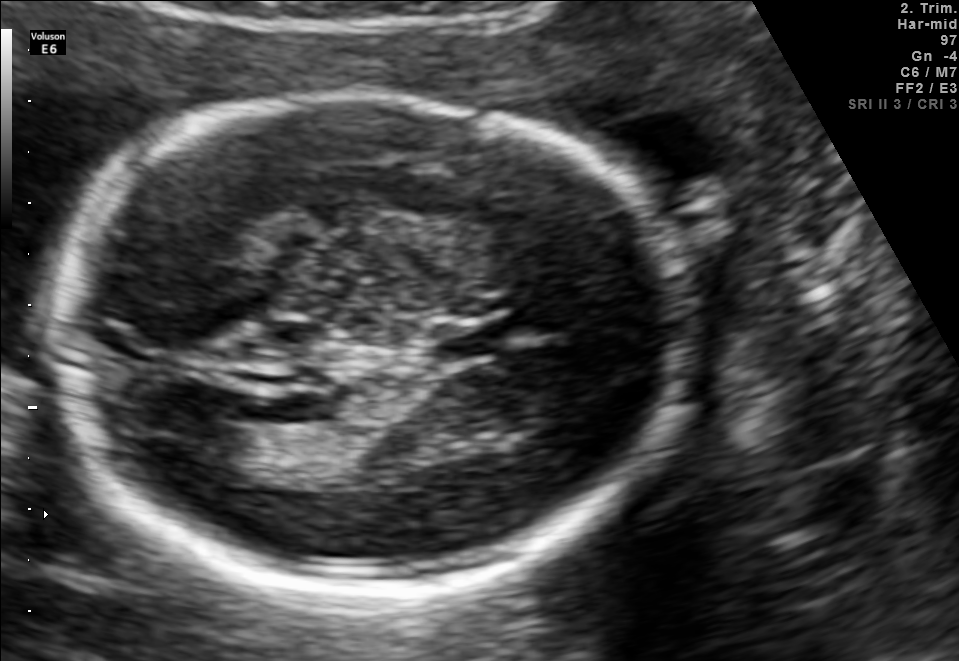
In this fetal brain, trans-thalamic plane, give bounding boxes for the head outline, cavum septum pellucidum (CSP), and lateral ventricle (LV), where visible.

Head: [58,95,681,592]
CSP: [431,320,499,363]
Lateral ventricle: [173,424,257,485]